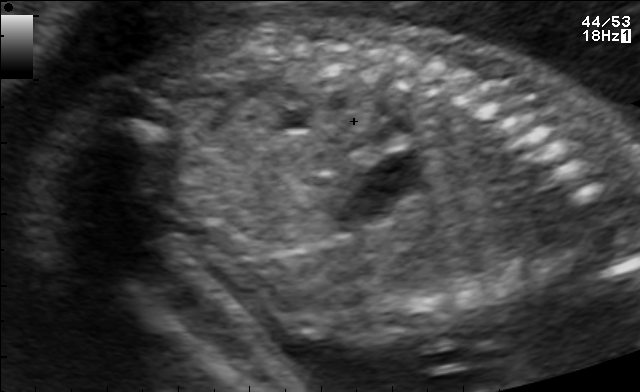
Classify this ultrasound image as one of these — fetal abdomen, fetal brain, fetal femur, fetal thorax, maternal cervix, or other. If it's fetal brain and one of the three standard brain planes (trans-thalamic, trans-cerebellum, trans-ventricular), name which.

Other